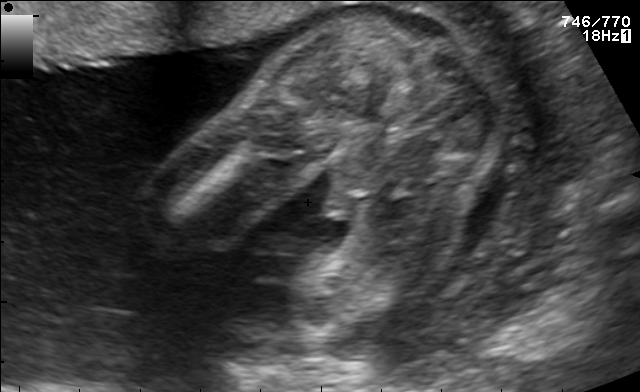
This is a 2D ultrasound frame. Does it show fetal abdomen, fetal brain, fetal femur, fetal thorax, maternal cervix, or other? If it's fetal brain and one of the three standard brain planes (trans-thalamic, trans-cerebellum, trans-ventricular), name which.

Other